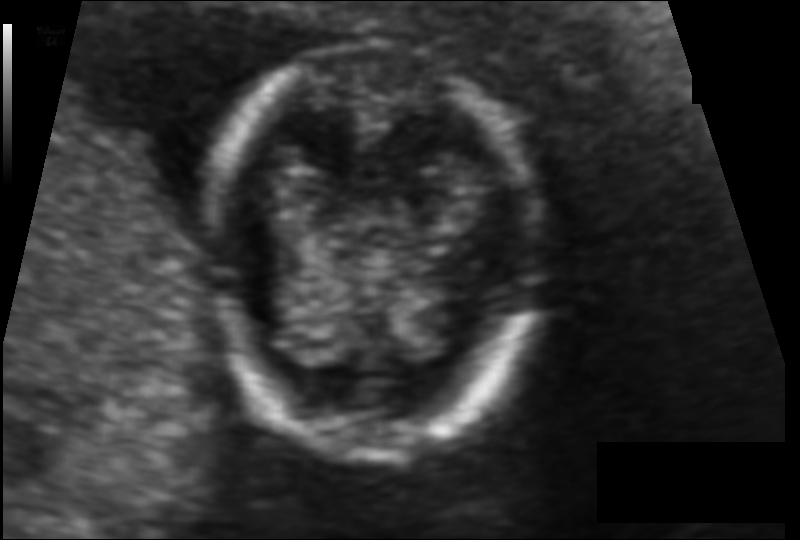
Estimate the fetal head circumference from this 2D ultrasound. Image width: 63.9 mm.

Head circumference: 98.4 mm.